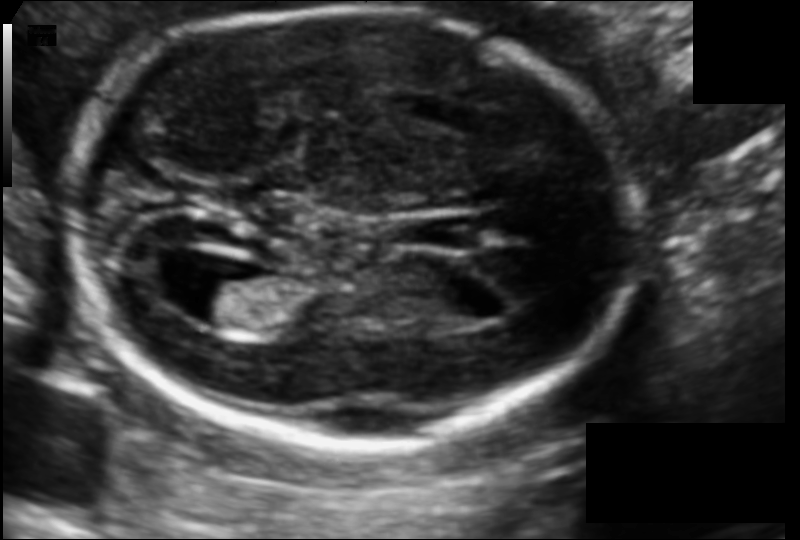
Fetal head ultrasound. Image width: 83.9 mm. Where is the lateral ventricle?

Lateral ventricle bounding box: [174,266,269,333]